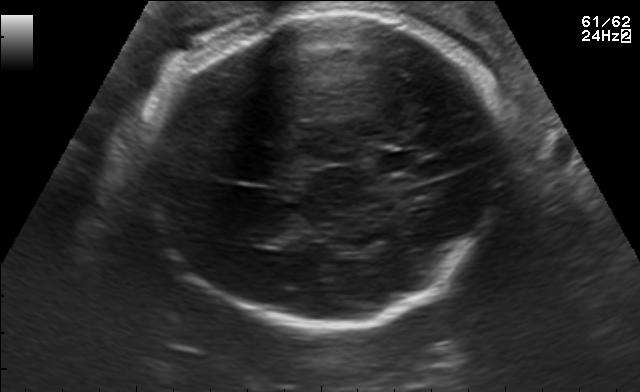
Fetal brain, trans-thalamic plane. Locate the cavum septum pellucidum.

CSP: [375,148,421,174]